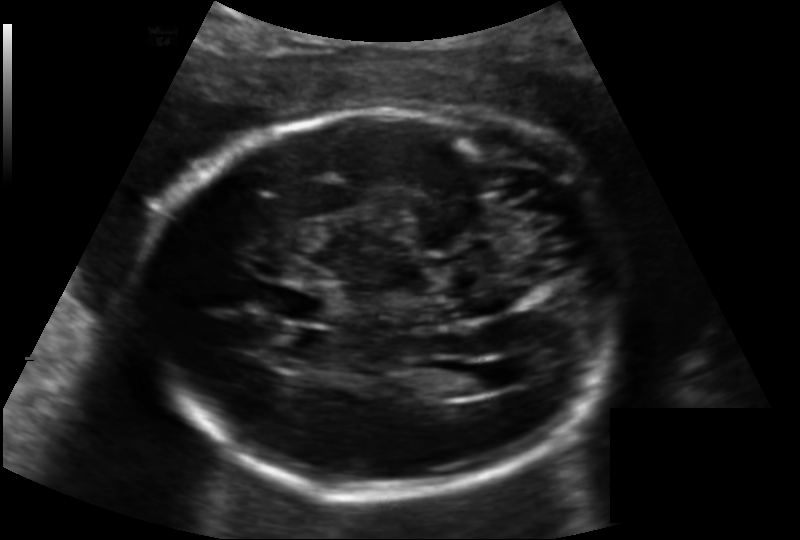
Measure the fetal head circumference shown in this ultrasound image. Image width: 126.5 mm.

Head circumference: 225.4 mm.